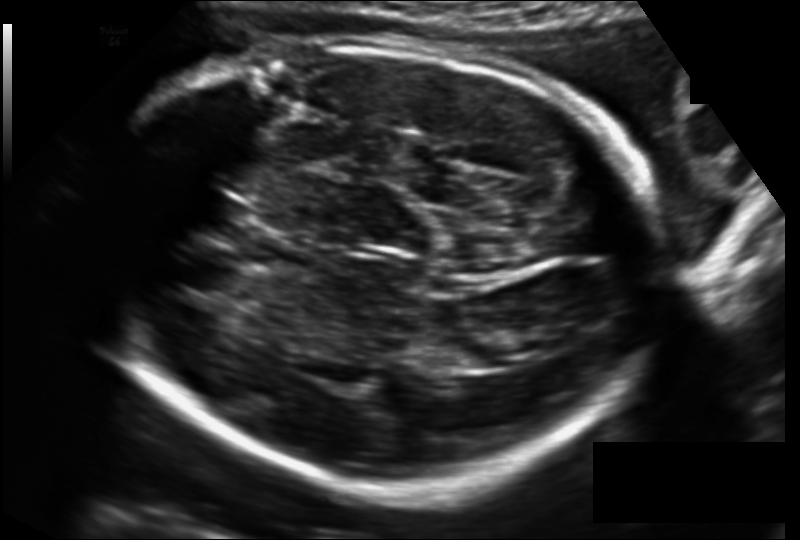
Estimate the fetal head circumference from this 2D ultrasound.

Head circumference: 275.9 mm (image width 133.8 mm).